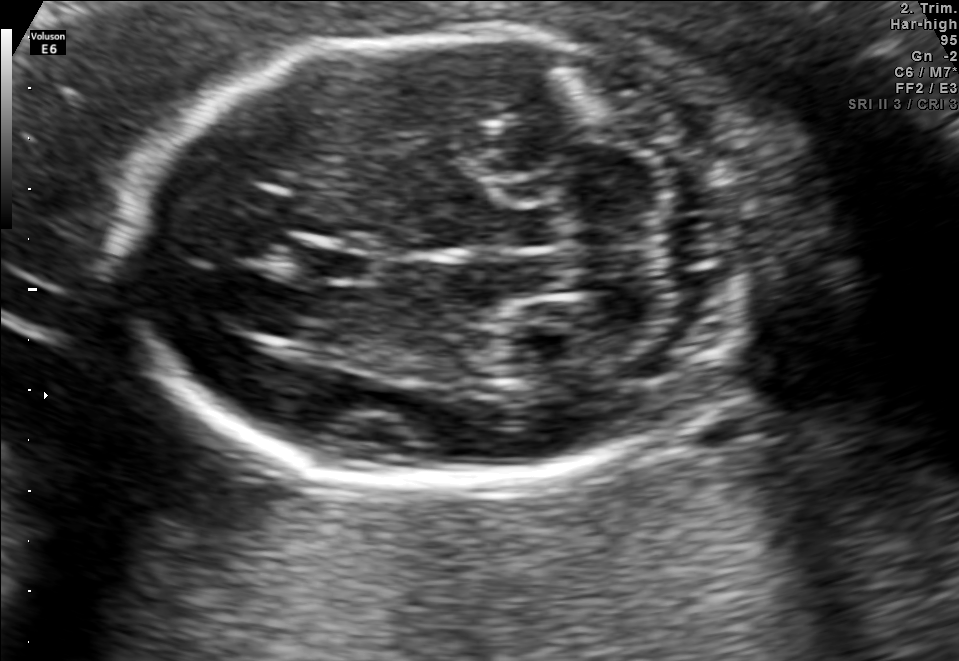
In this fetal brain, trans-cerebellum plane, give bounding boxes for the head outline, cavum septum pellucidum (CSP), and lateral ventricle (LV), where visible.

Head: [122,35,747,482]
CSP: [297,240,376,285]
Lateral ventricle: [486,316,586,374]